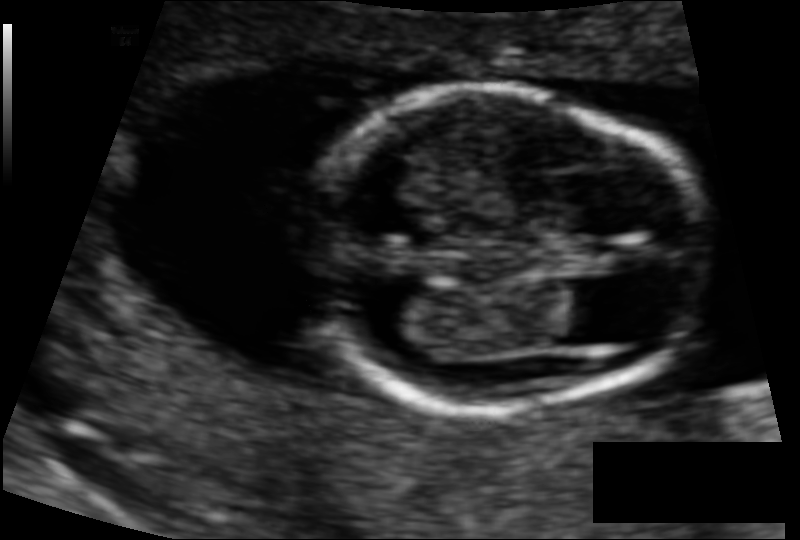
Fetal head ultrasound. Image width: 67.4 mm. Locate the fetal head.

Head: [302,88,707,409]